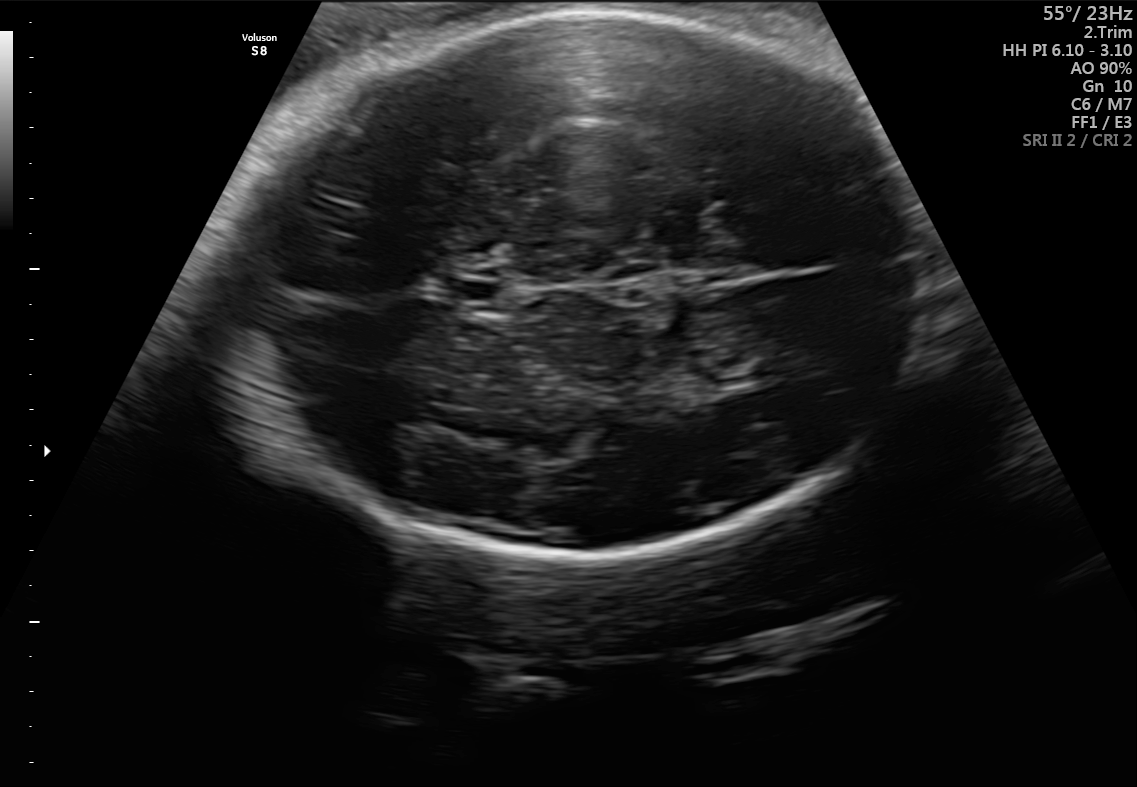
In this fetal brain, trans-thalamic plane, give bounding boxes for the head outline, cavum septum pellucidum (CSP), and lateral ventricle (LV), where visible.

Head: [225,10,921,568]
CSP: [446,278,501,302]